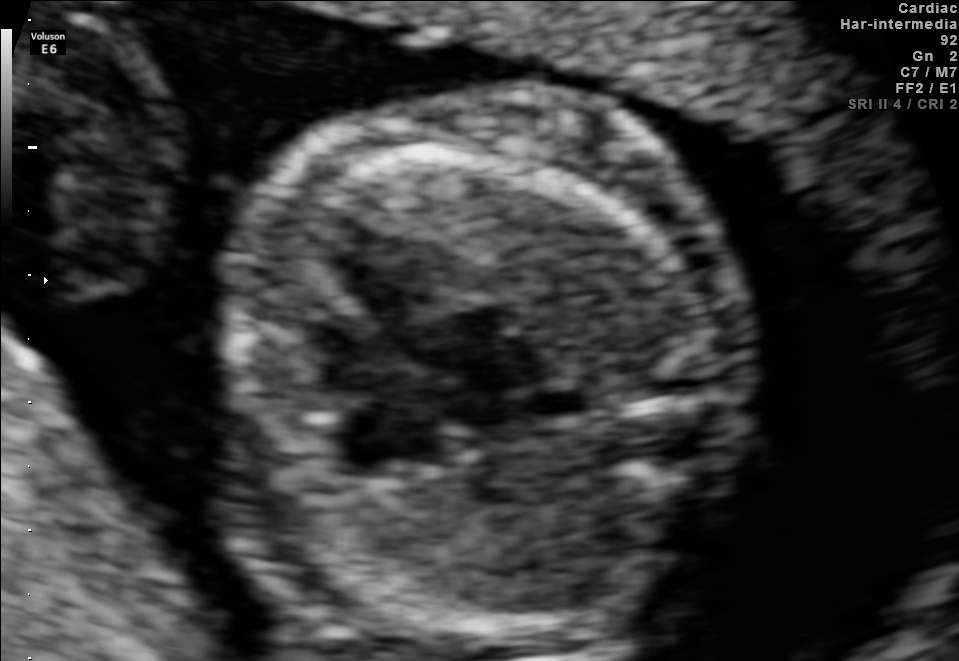
Identify the standard plane in this ultrasound image: fetal abdomen, fetal brain, fetal femur, fetal thorax, maternal cervix, or other. If it's fetal brain and one of the three standard brain planes (trans-thalamic, trans-cerebellum, trans-ventricular), name which.

Fetal thorax